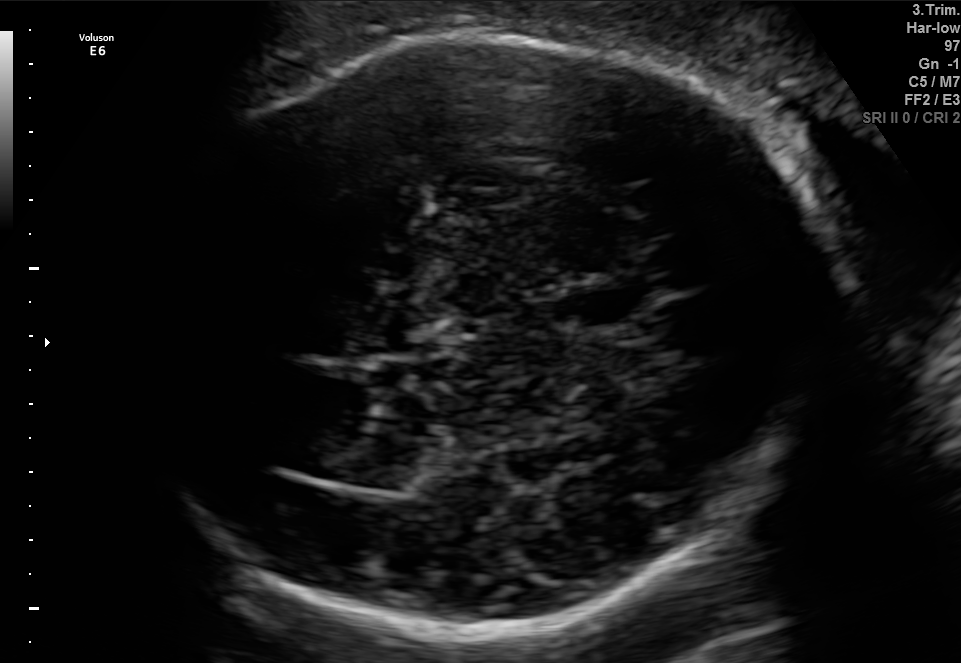
Fetal brain, trans-thalamic plane. Locate the lateral ventricle.

Lateral ventricle: [294,403,427,499]